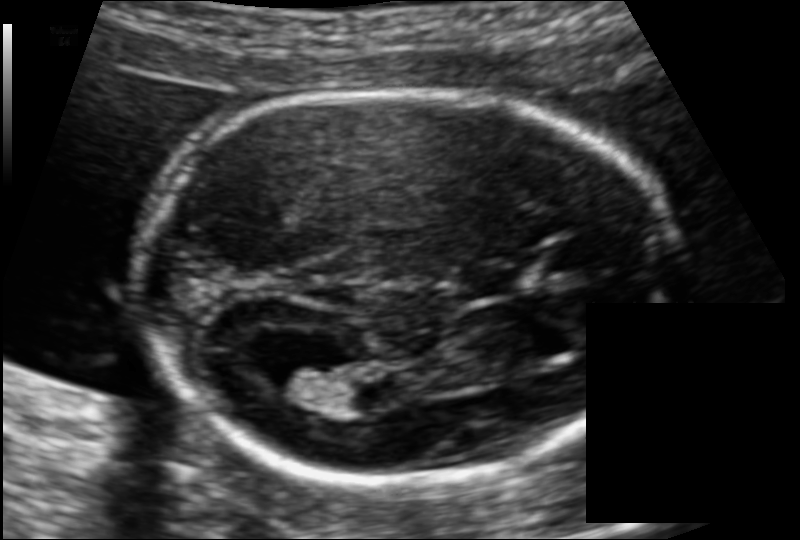
Measure the fetal head circumference shown in this ultrasound image. Image width: 85.1 mm.

Head circumference: 159.9 mm.